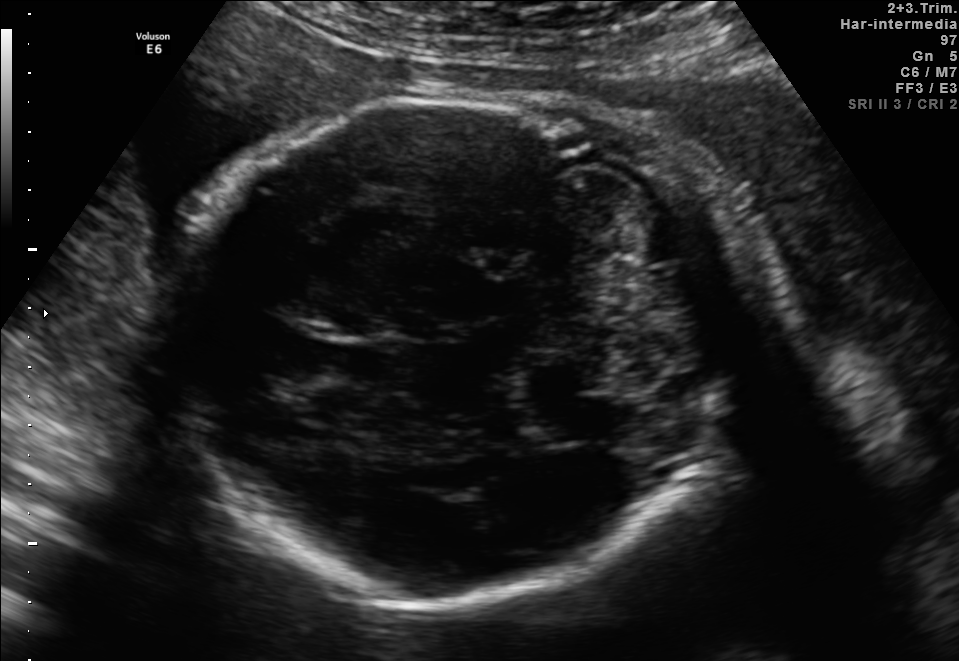
In this fetal brain, trans-cerebellum plane, give the bounding box of the fetal head.

[166,91,777,596]